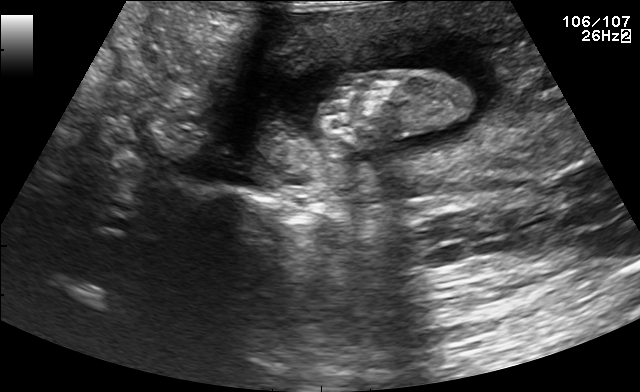
Classify this ultrasound image as one of these — fetal abdomen, fetal brain, fetal femur, fetal thorax, maternal cervix, or other. If it's fetal brain and one of the three standard brain planes (trans-thalamic, trans-cerebellum, trans-ventricular), name which.

Other